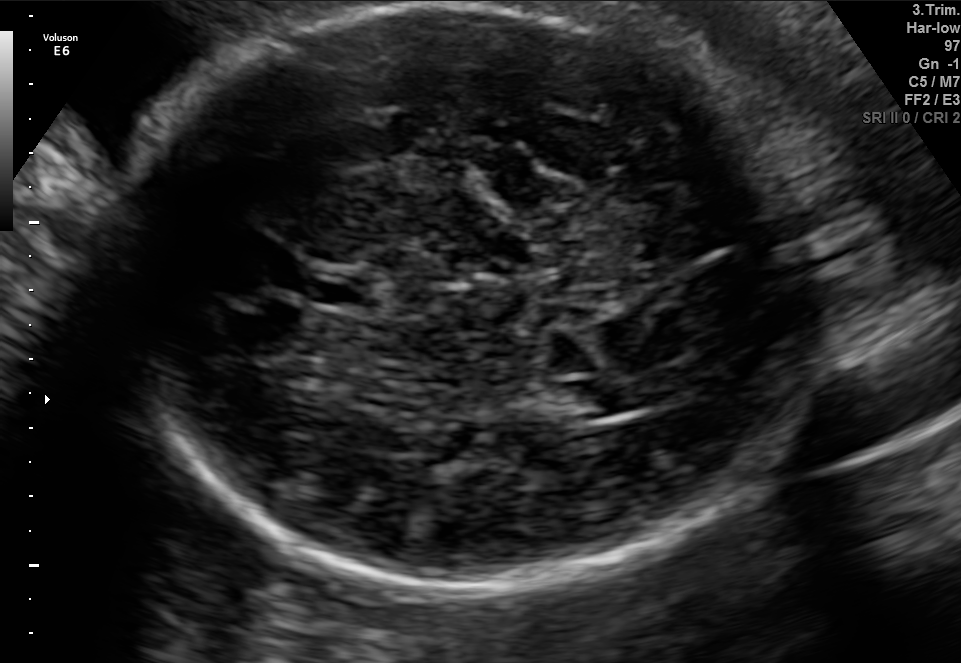
In this fetal brain, trans-ventricular plane, give the bounding box of the lateral ventricle.

[565,368,656,422]